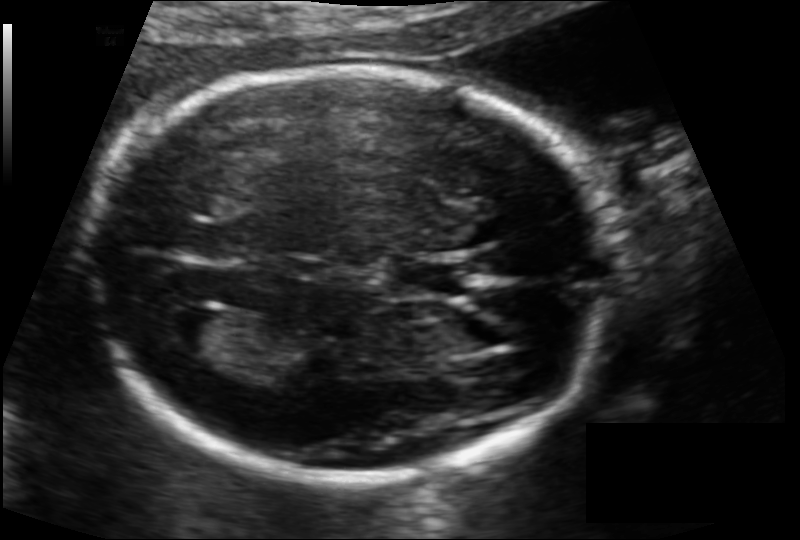
From this fetal ultrasound, estimate the head circumference (image width 91.1 mm).

Head circumference: 172.2 mm.